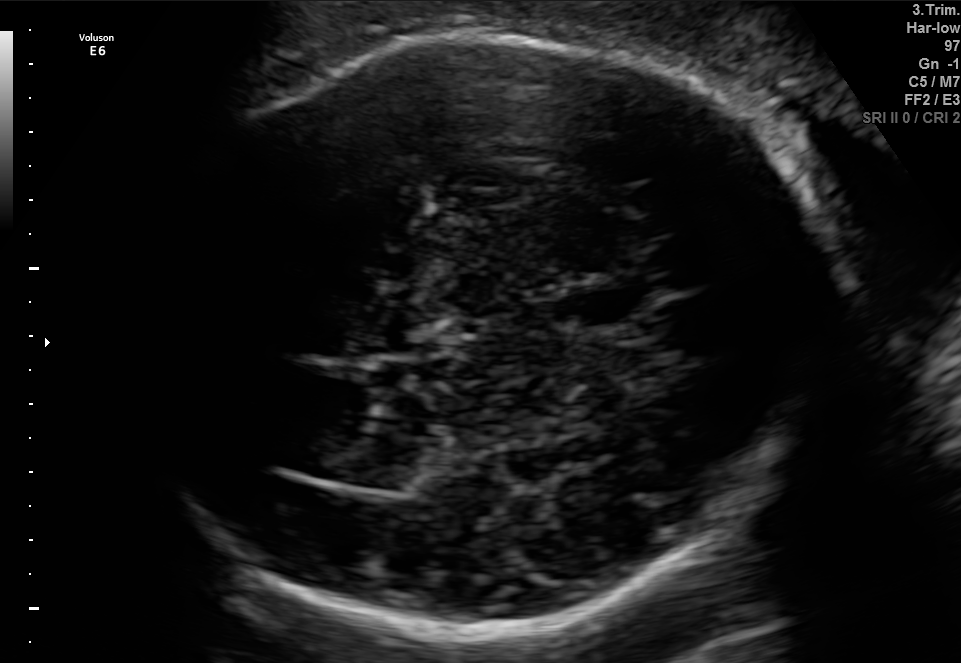
Fetal brain, trans-thalamic plane. Locate the fetal head and, if visible, the cavum septum pellucidum (CSP) and lateral ventricle (LV). Give bounding boxes as [x1,y1,x2,y2].

Head: [140,33,831,634]
CSP: [549,273,655,336]
Lateral ventricle: [294,403,427,499]